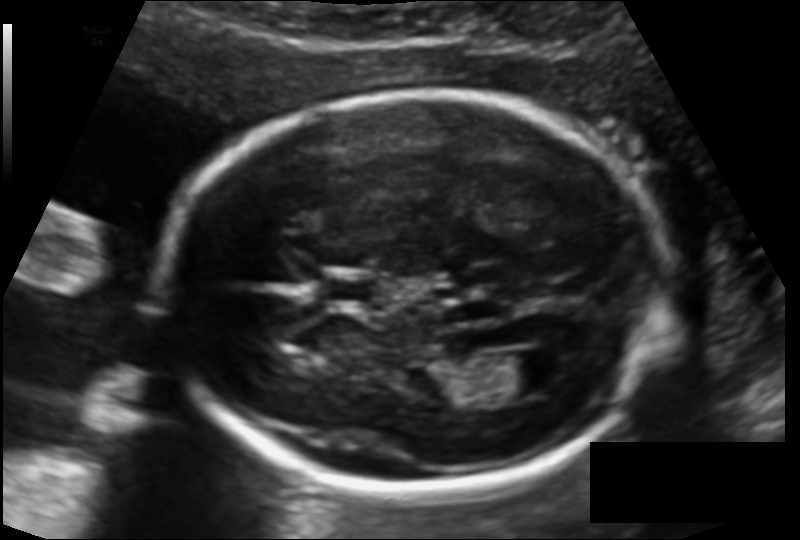
In this fetal head ultrasound, give the bounding box of the lateral ventricle. Image width: 101.2 mm.

[484,348,563,404]